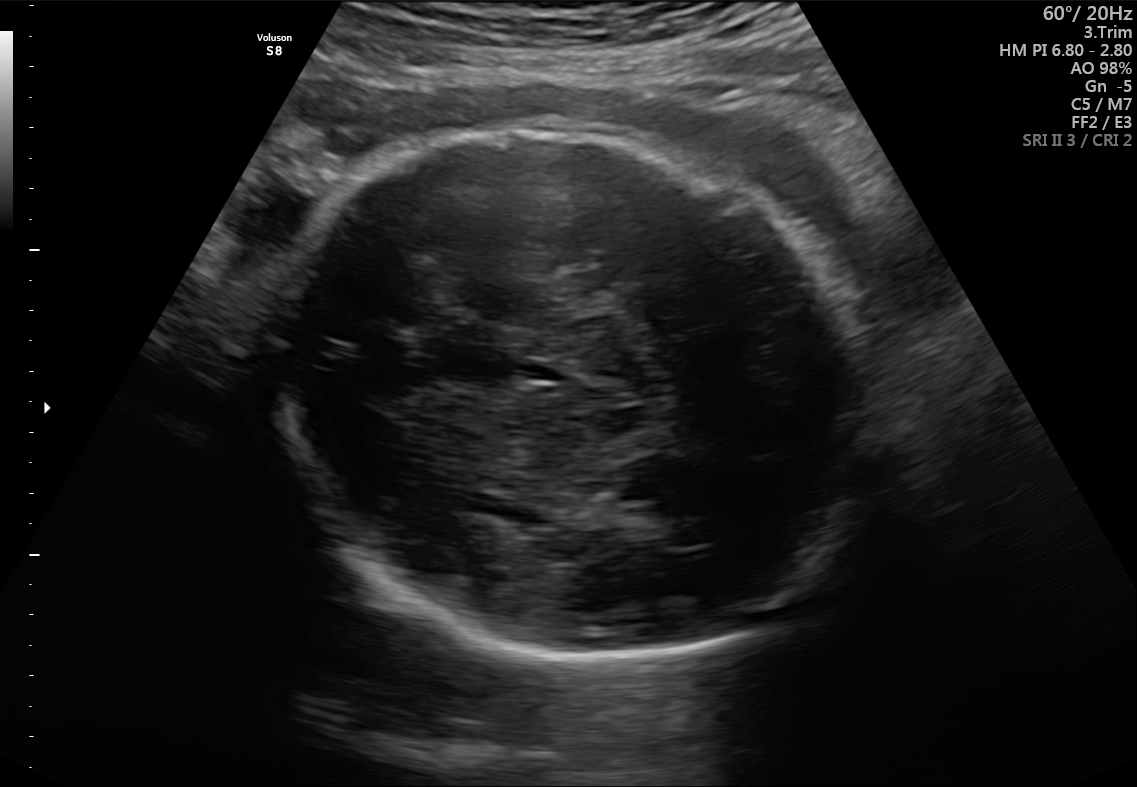
Fetal brain, trans-thalamic plane. Give [x1,y1,x2,y2] bounding boxes for each visible structure among: fetal head, CSP, LV.

Head: [262,132,880,667]
CSP: [526,361,564,383]